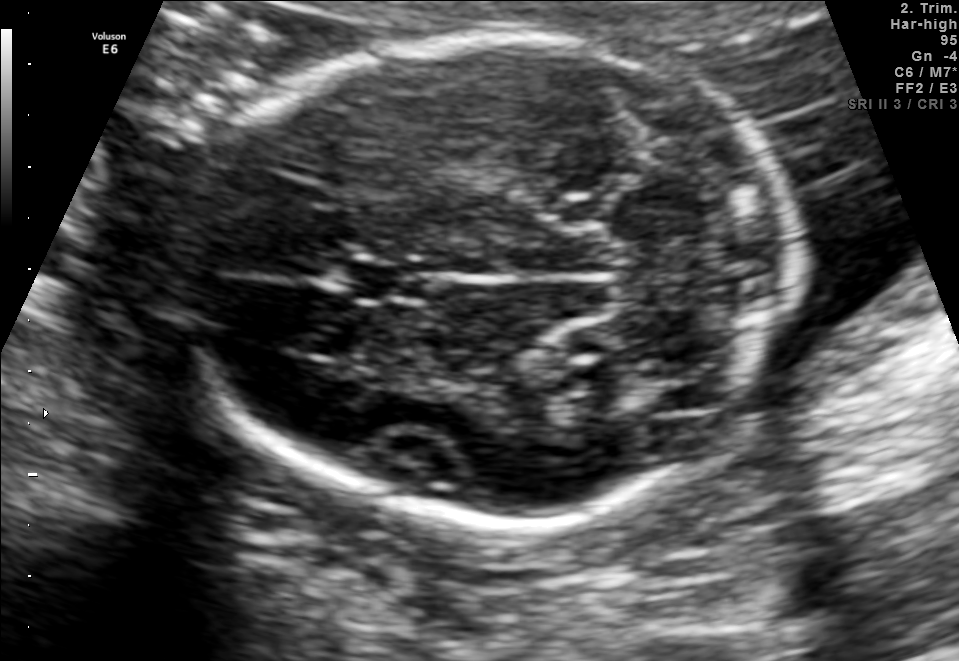
Fetal brain, trans-cerebellum plane. Locate the fetal head.

Head: [184,34,799,521]